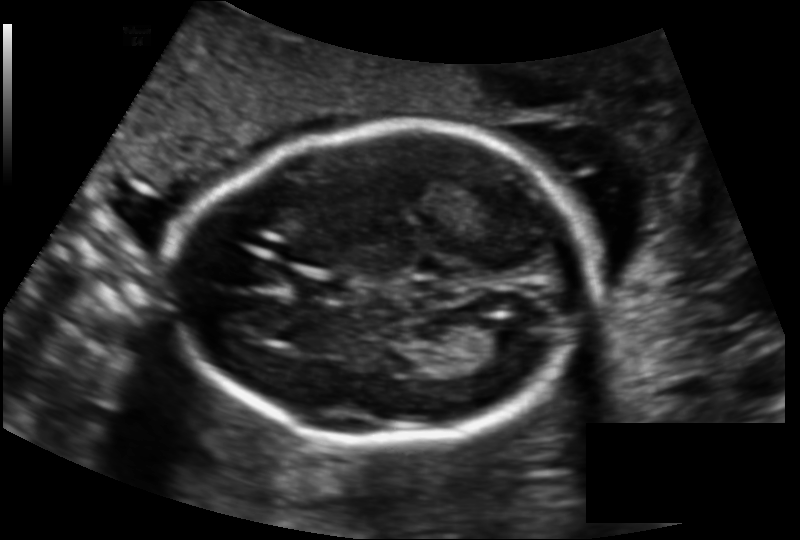
What is the fetal head circumference? Image width is 109.7 mm.

165.7 mm